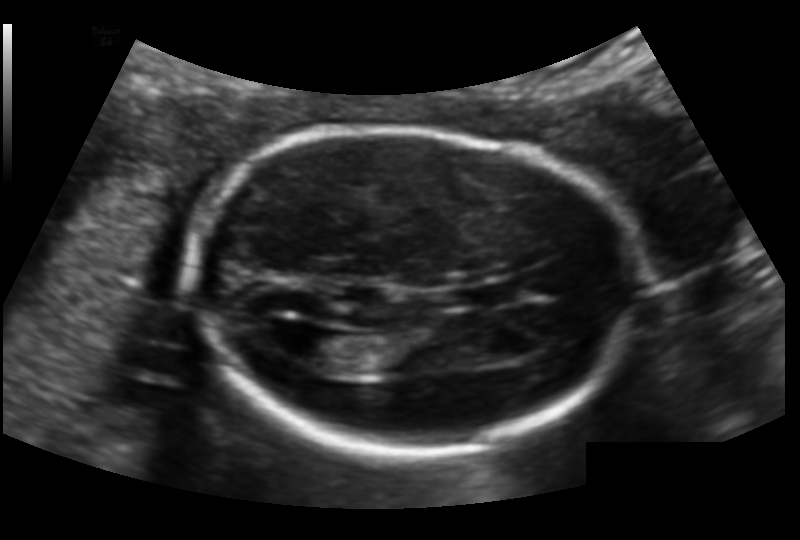
Fetal head ultrasound. Image width: 105.5 mm. Locate the lateral ventricle.

Lateral ventricle: [282,320,344,368]